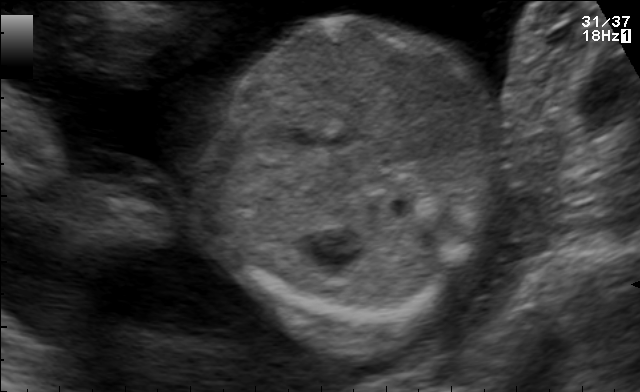
Identify the standard plane in this ultrasound image: fetal abdomen, fetal brain, fetal femur, fetal thorax, maternal cervix, or other. If it's fetal brain and one of the three standard brain planes (trans-thalamic, trans-cerebellum, trans-ventricular), name which.

Fetal abdomen